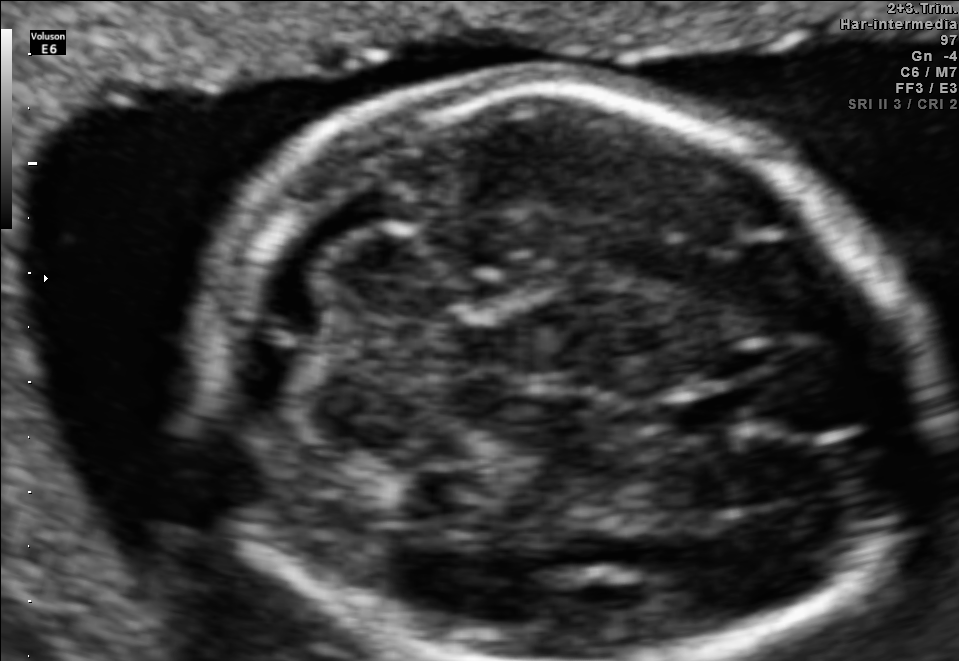
Identify the standard plane in this ultrasound image: fetal abdomen, fetal brain, fetal femur, fetal thorax, maternal cervix, or other. If it's fetal brain and one of the three standard brain planes (trans-thalamic, trans-cerebellum, trans-ventricular), name which.

Fetal brain (trans-cerebellum plane)